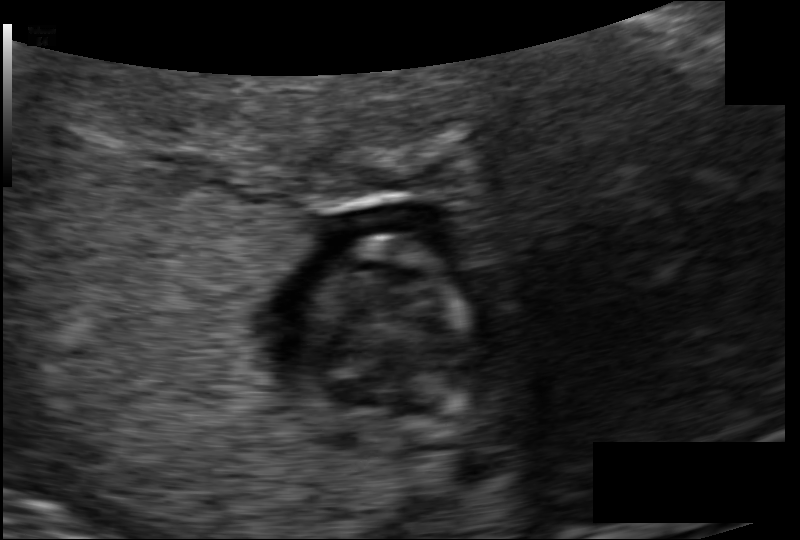
Fetal head ultrasound. Image width: 78.7 mm. Locate the fetal head.

Head: [306,237,467,432]